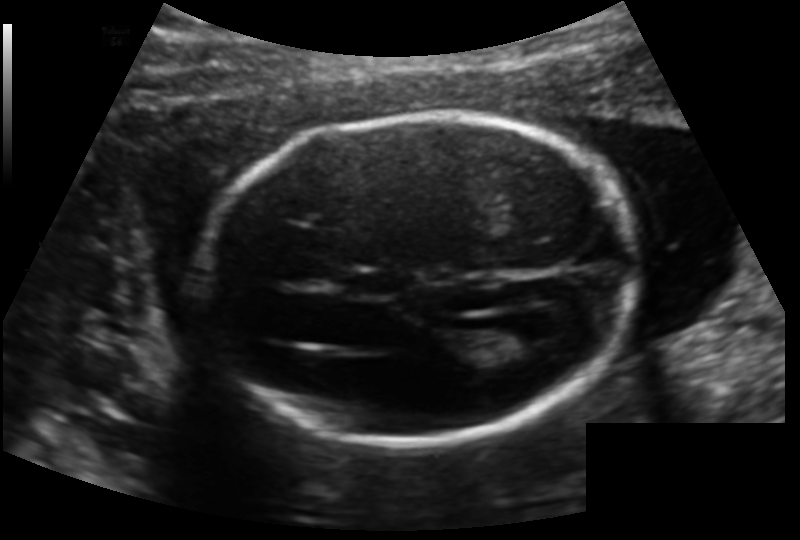
Fetal head ultrasound. Image width: 112.1 mm. Locate the fetal head and, if visible, the cavum septum pellucidum (CSP) and lateral ventricle (LV). Give bounding boxes as [x1,y1,x2,y2].

Head: [203,114,637,444]
CSP: [348,270,401,297]
Lateral ventricle: [485,320,551,362]